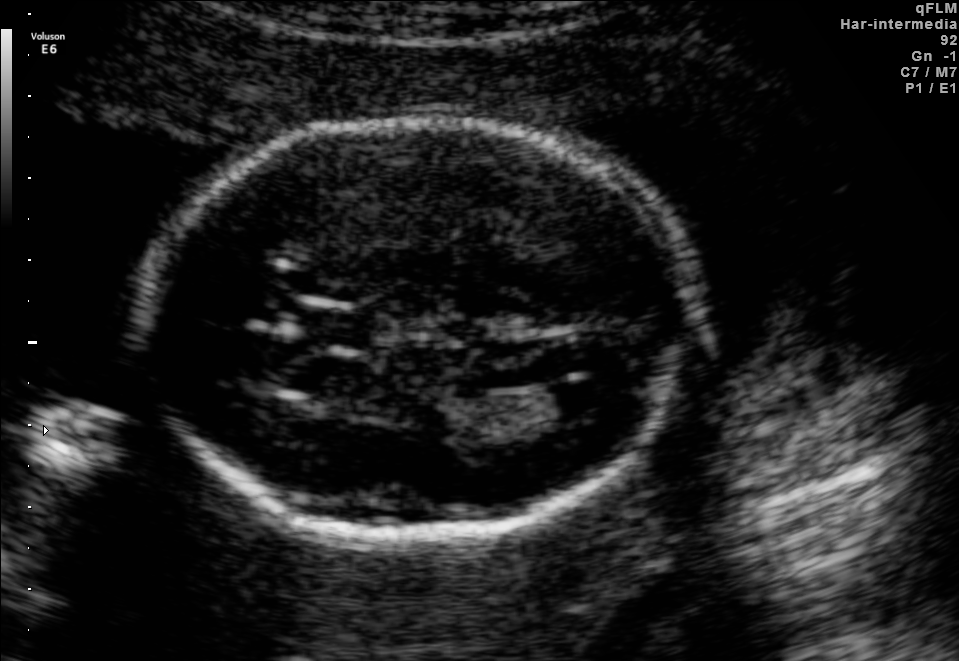
Fetal brain, trans-ventricular plane. Where is the lateral ventricle?

Lateral ventricle bounding box: [541,376,619,424]